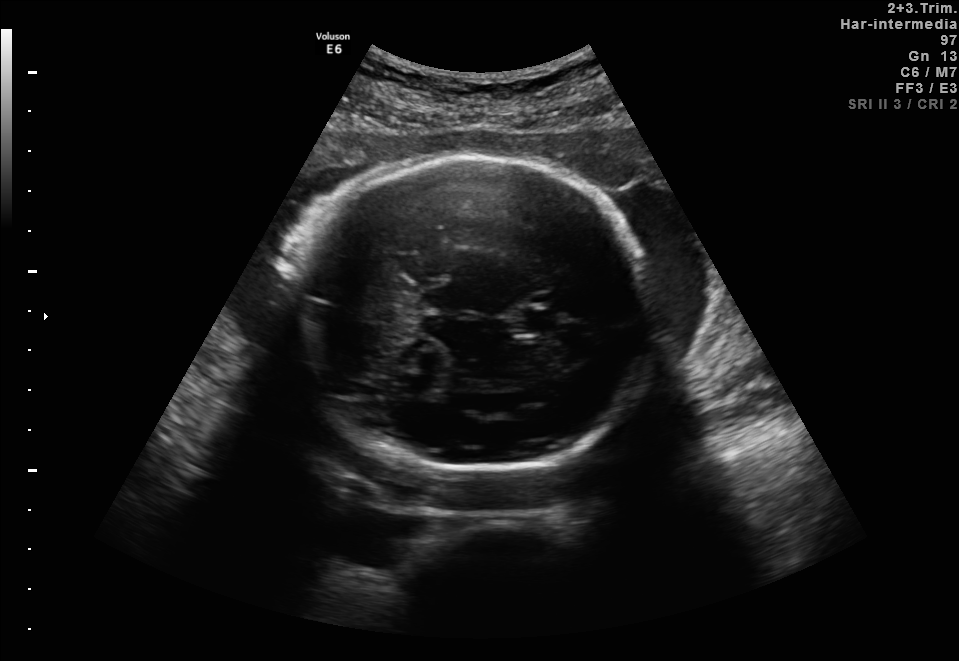
In this fetal brain, trans-thalamic plane, give the bounding box of the cavum septum pellucidum.

[522,308,558,332]